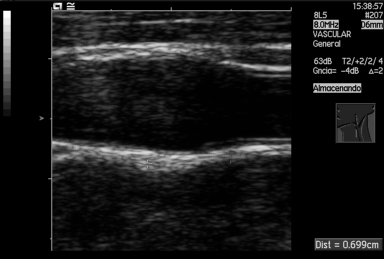
Classify this ultrasound image as one of these — fetal abdomen, fetal brain, fetal femur, fetal thorax, maternal cervix, or other. If it's fetal brain and one of the three standard brain planes (trans-thalamic, trans-cerebellum, trans-ventricular), name which.

Other